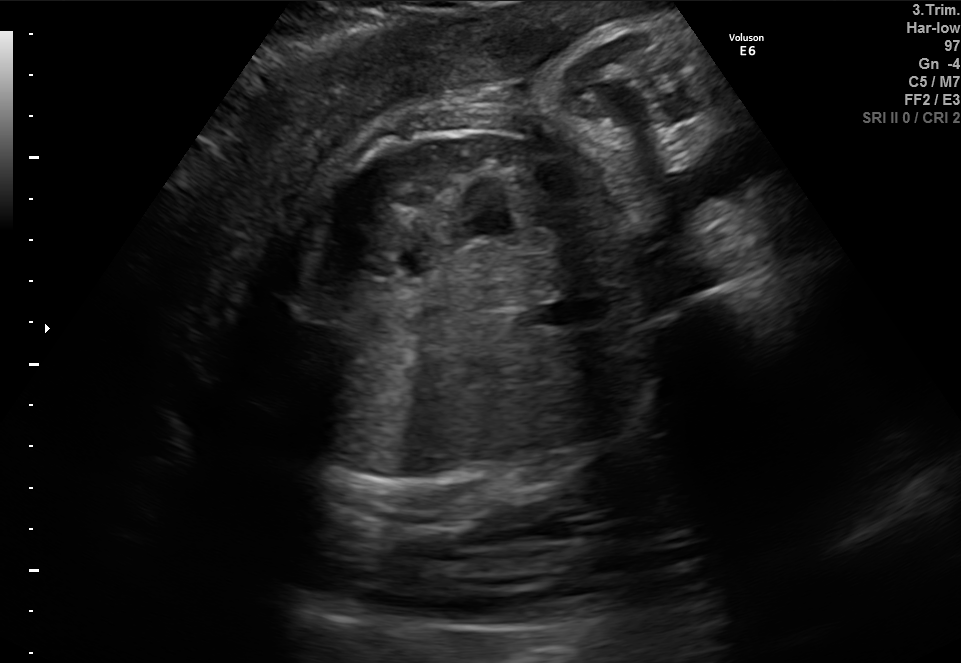
Which standard ultrasound plane is shown: fetal abdomen, fetal brain, fetal femur, fetal thorax, maternal cervix, or other? If it's fetal brain and one of the three standard brain planes (trans-thalamic, trans-cerebellum, trans-ventricular), name which.

Fetal abdomen